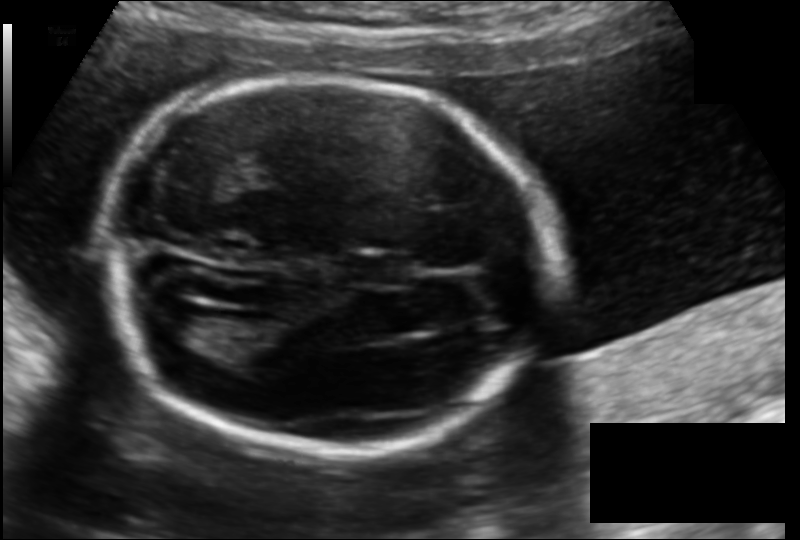
Fetal head ultrasound. Image width: 107.8 mm. Where is the cavum septum pellucidum?

CSP bounding box: [354,256,412,284]